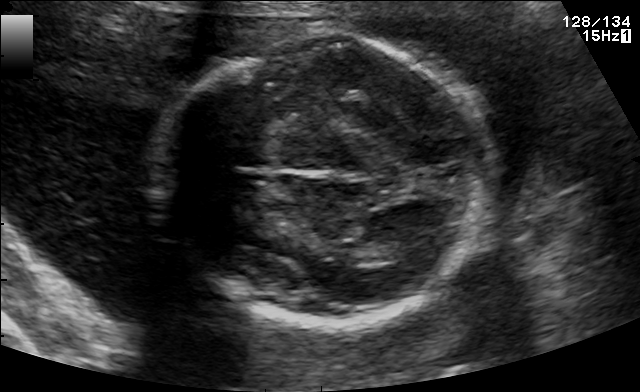
Fetal brain, trans-thalamic plane. Where is the fetal head?

Head bounding box: [153,38,495,323]